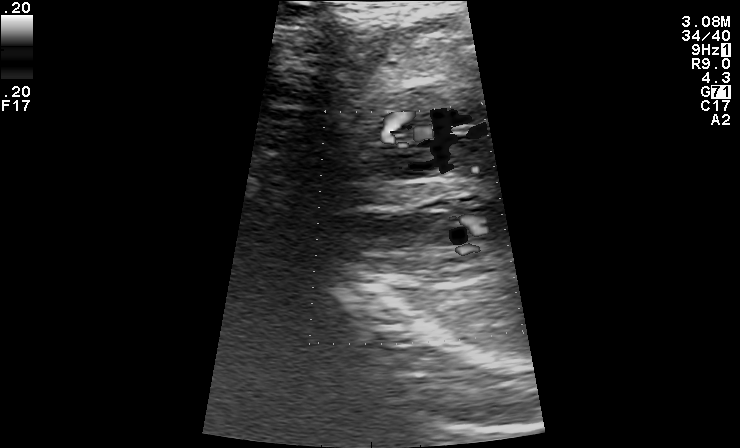
Identify the standard plane in this ultrasound image: fetal abdomen, fetal brain, fetal femur, fetal thorax, maternal cervix, or other. If it's fetal brain and one of the three standard brain planes (trans-thalamic, trans-cerebellum, trans-ventricular), name which.

Other